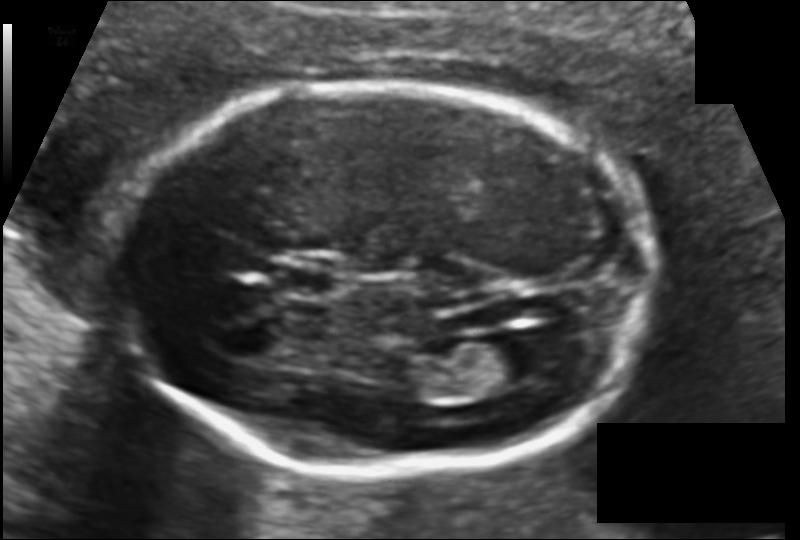
Fetal head ultrasound. Image width: 90.6 mm. Where is the cavum septum pellucidum?

CSP bounding box: [281,265,337,300]